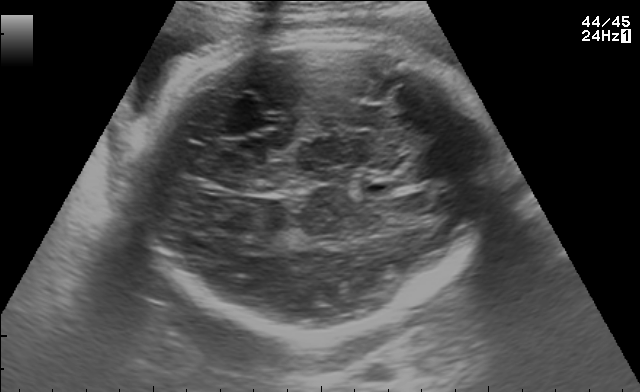
Fetal brain, trans-thalamic plane. Locate the fetal head and, if visible, the cavum septum pellucidum (CSP) and lateral ventricle (LV). Give bounding boxes as [x1,y1,x2,y2].

Head: [125,37,489,333]